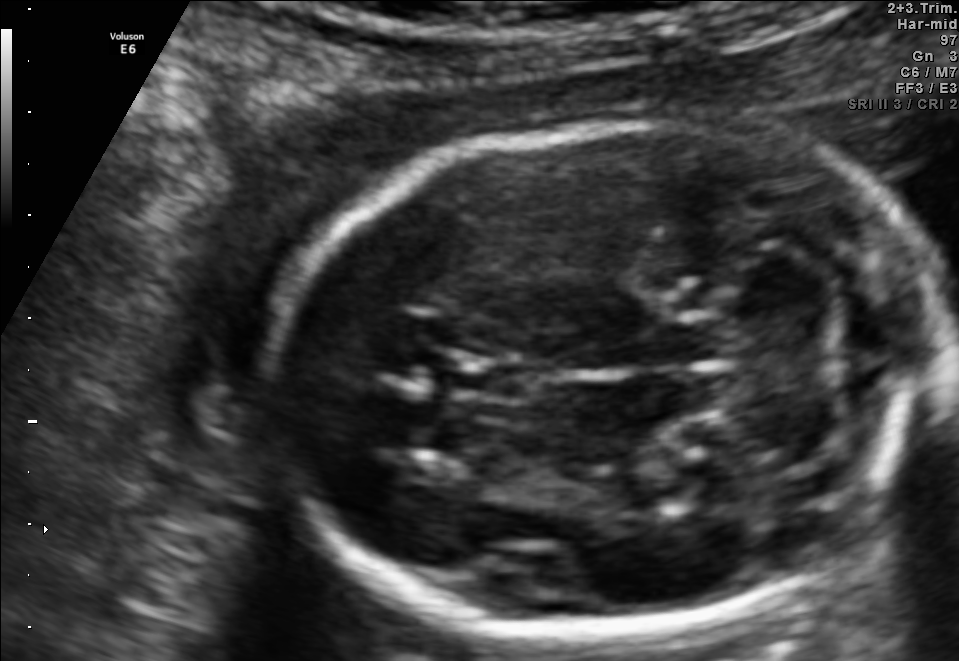
Fetal brain, trans-cerebellum plane. Locate the cavum septum pellucidum.

CSP: [449,358,543,400]